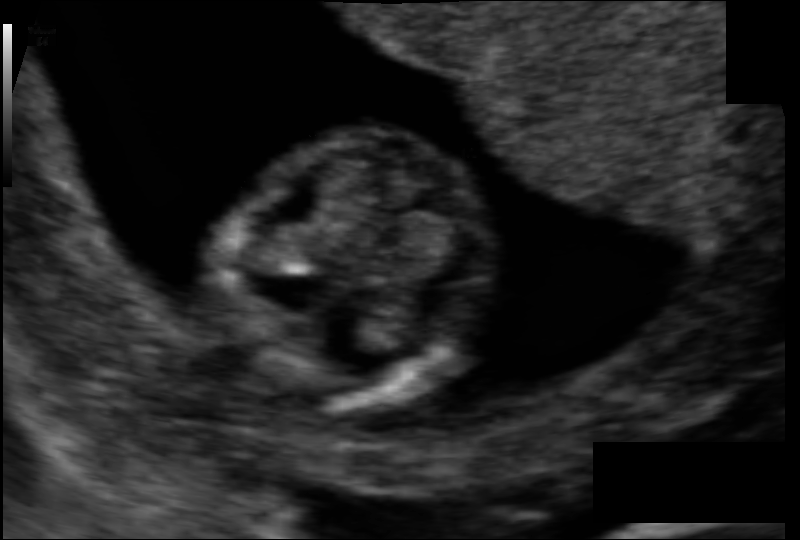
What is the fetal head circumference? Image width is 61.7 mm.

69.6 mm